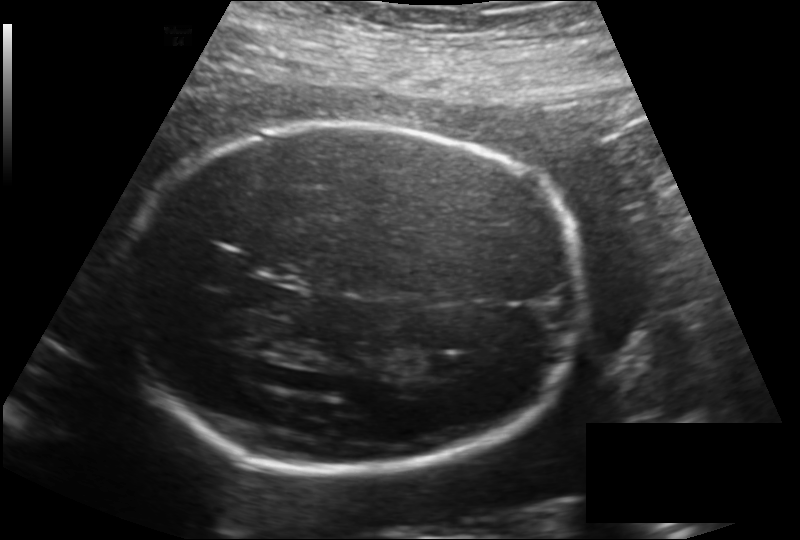
From this fetal ultrasound, estimate the head circumference (image width 149.9 mm).

Head circumference: 245.4 mm.